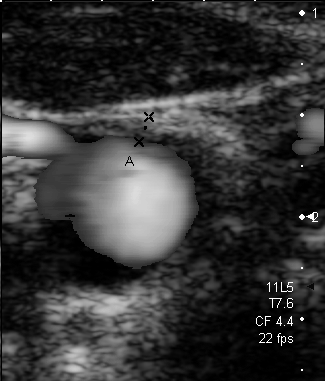
This is a 2D ultrasound frame. Does it show fetal abdomen, fetal brain, fetal femur, fetal thorax, maternal cervix, or other? If it's fetal brain and one of the three standard brain planes (trans-thalamic, trans-cerebellum, trans-ventricular), name which.

Other